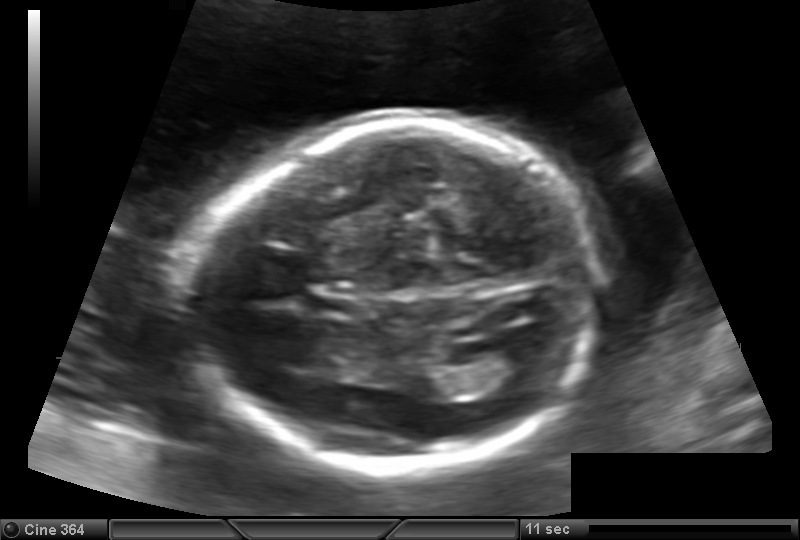
Fetal head ultrasound. Image width: 115.2 mm. Locate the fetal head.

Head: [200,120,595,471]